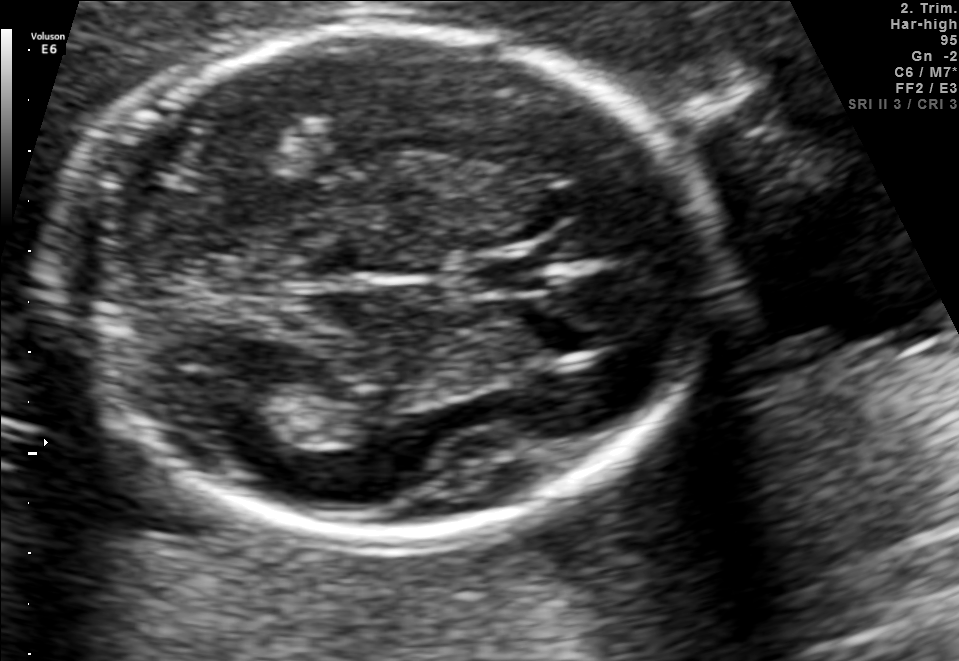
Fetal brain, trans-thalamic plane. Locate the cavum septum pellucidum.

CSP: [464,254,550,295]